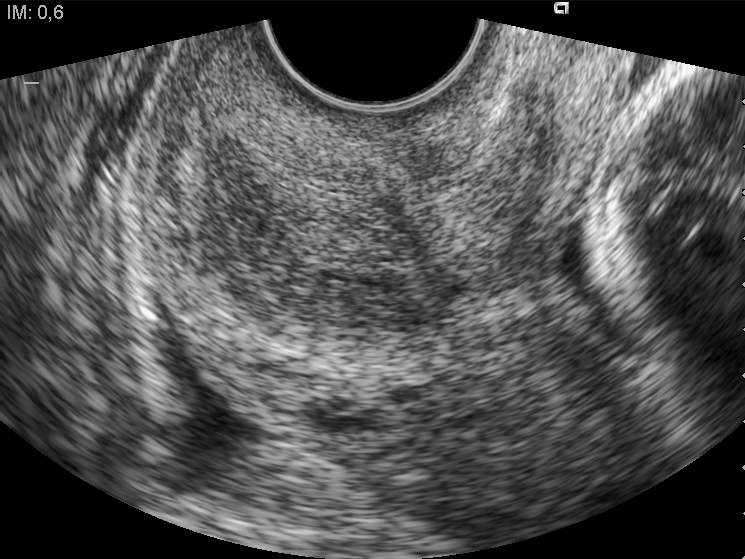
Classify this ultrasound image as one of these — fetal abdomen, fetal brain, fetal femur, fetal thorax, maternal cervix, or other. If it's fetal brain and one of the three standard brain planes (trans-thalamic, trans-cerebellum, trans-ventricular), name which.

Maternal cervix